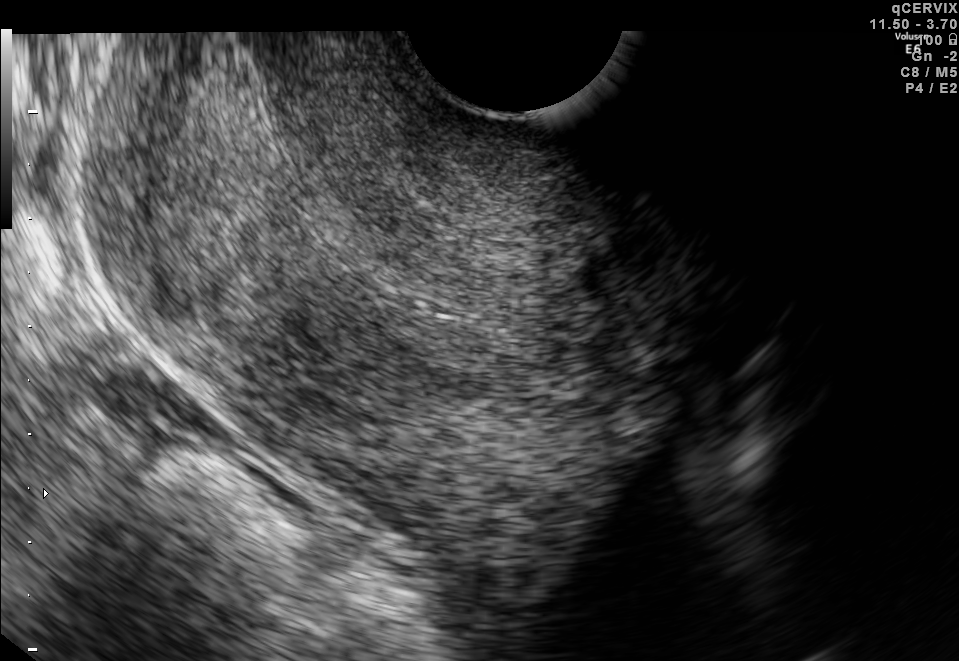
Identify the standard plane in this ultrasound image: fetal abdomen, fetal brain, fetal femur, fetal thorax, maternal cervix, or other. If it's fetal brain and one of the three standard brain planes (trans-thalamic, trans-cerebellum, trans-ventricular), name which.

Maternal cervix